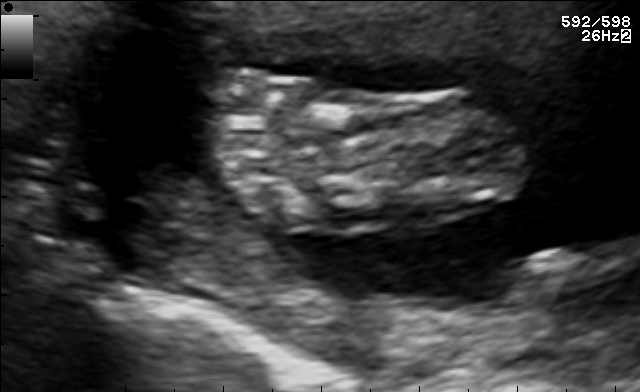
Which standard ultrasound plane is shown: fetal abdomen, fetal brain, fetal femur, fetal thorax, maternal cervix, or other? If it's fetal brain and one of the three standard brain planes (trans-thalamic, trans-cerebellum, trans-ventricular), name which.

Other